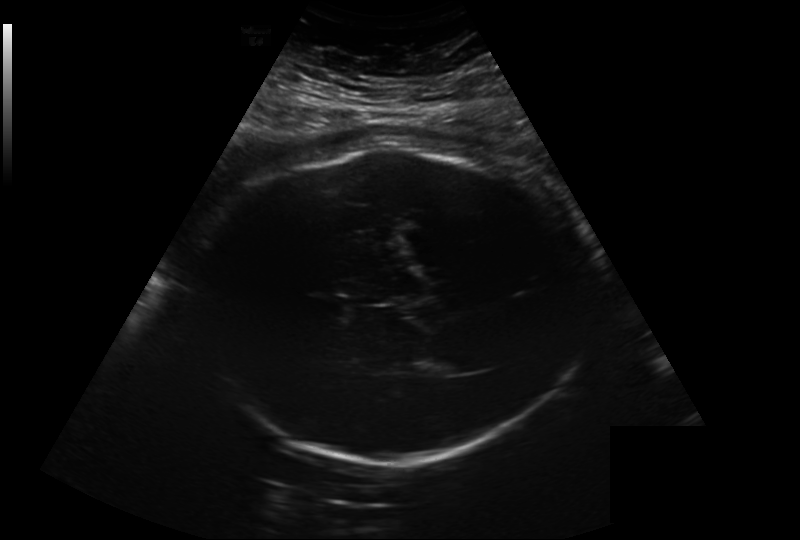
Fetal head ultrasound. Image width: 225.2 mm. Give [x1,y1,x2,y2] bounding boxes for each visible structure among: fetal head, CSP, LV.

Head: [199,148,584,462]
Lateral ventricle: [428,352,470,376]